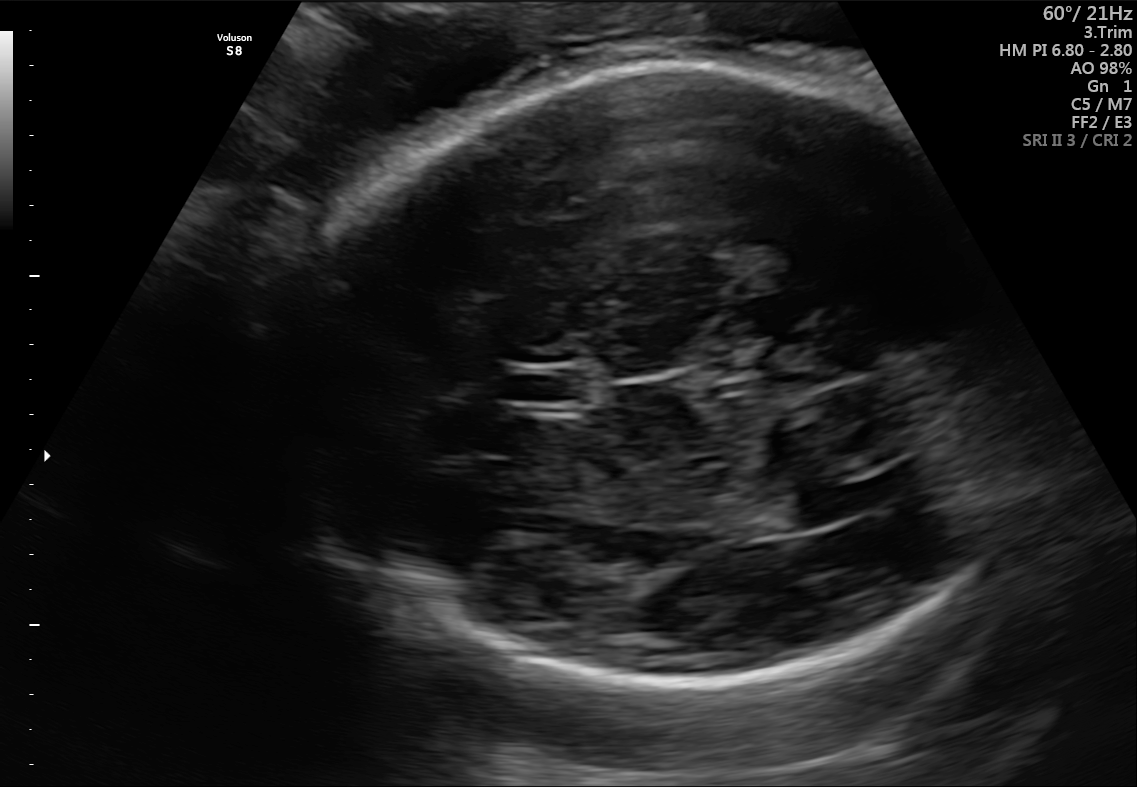
Fetal brain, trans-thalamic plane. Give [x1,y1,x2,y2] bounding boxes for each visible structure among: fetal head, CSP, LV.

Head: [256,63,1016,686]
CSP: [507,369,589,402]
Lateral ventricle: [766,472,877,536]